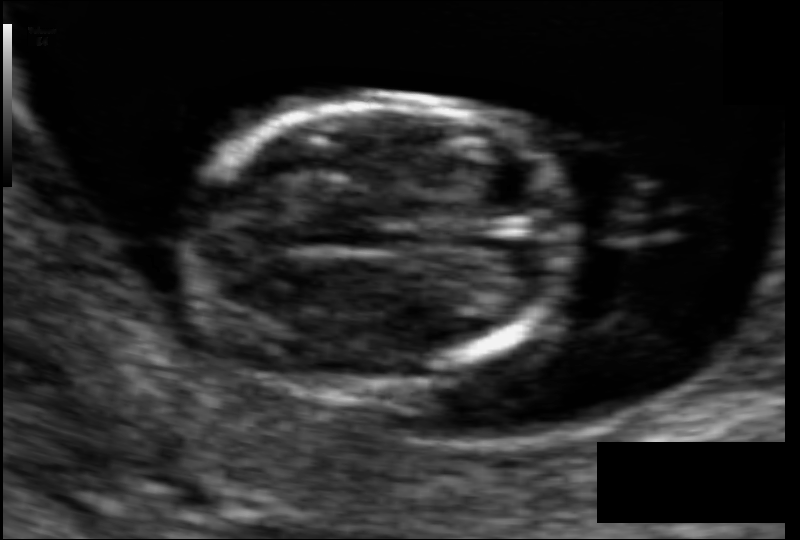
What is the fetal head circumference? Image width is 52.8 mm.

71.6 mm